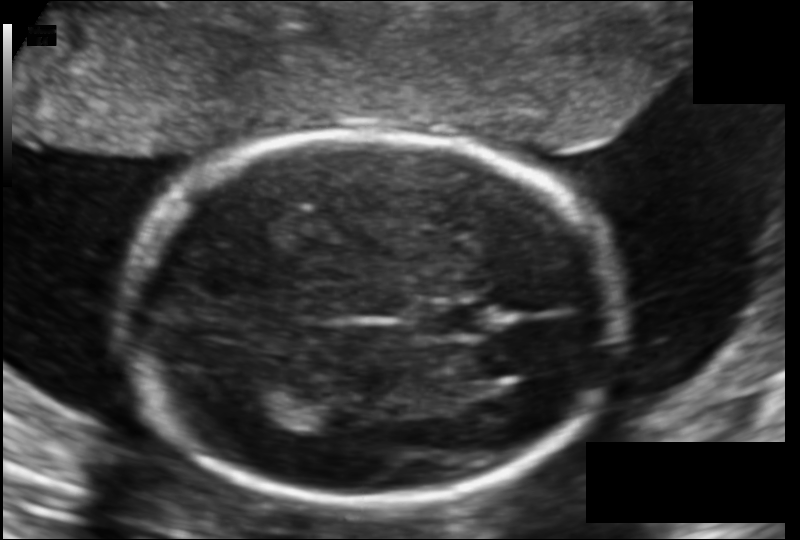
Measure the fetal head circumference shown in this ultrasound image. Image width: 98.4 mm.

Head circumference: 174.4 mm.